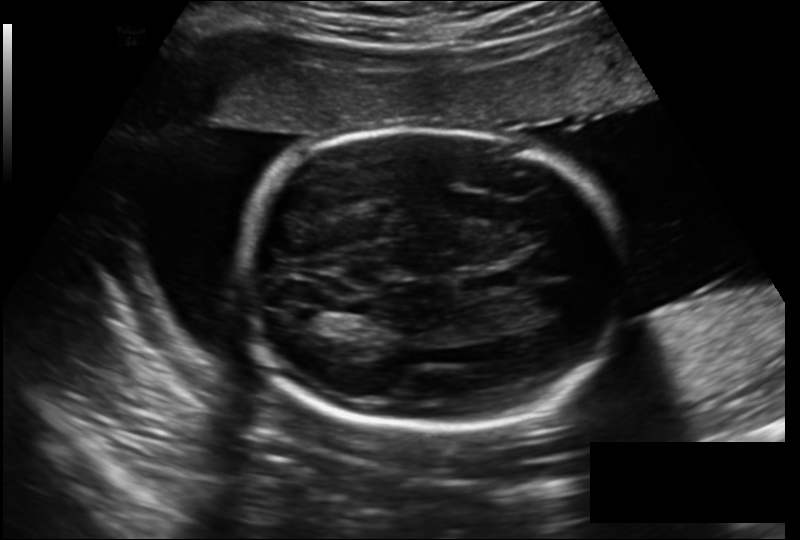
In this fetal head ultrasound, give bounding boxes for the head outline, cavum septum pellucidum (CSP), and lateral ventricle (LV), where visible. Image width: 164.7 mm.

Head: [239,128,626,430]
CSP: [458,270,513,295]
Lateral ventricle: [283,305,323,332]